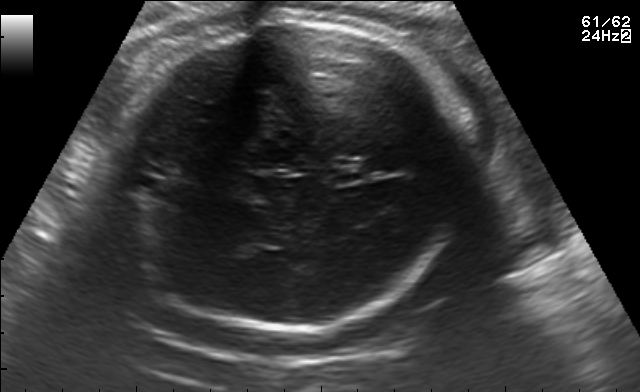
Fetal brain, trans-thalamic plane. Locate the fetal head and, if visible, the cavum septum pellucidum (CSP) and lateral ventricle (LV). Give bounding boxes as [x1,y1,x2,y2].

Head: [101,21,468,330]